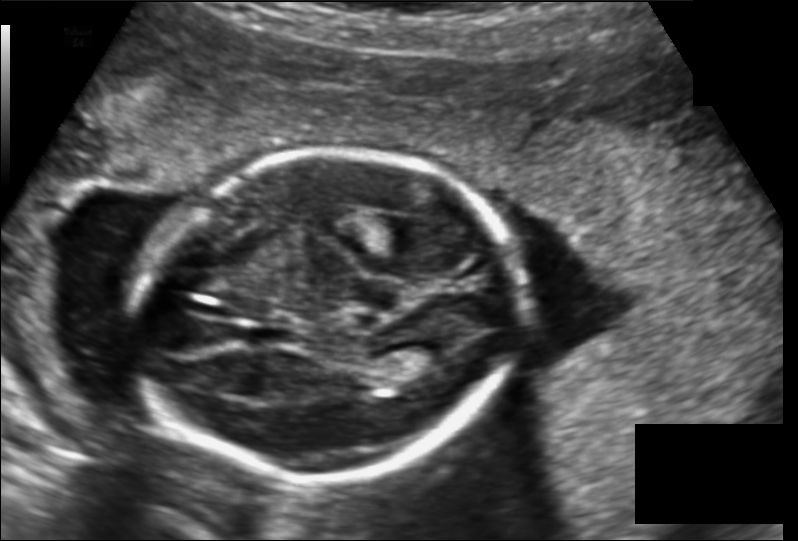
In this fetal head ultrasound, give the bounding box of the lateral ventricle. Image width: 118.8 mm.

[398,331,462,377]